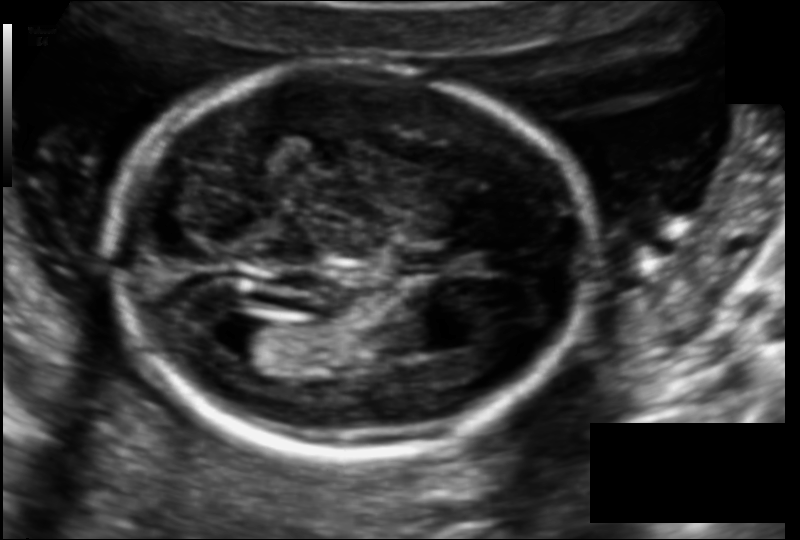
What is the fetal head circumference? Image width is 91.5 mm.

160.7 mm